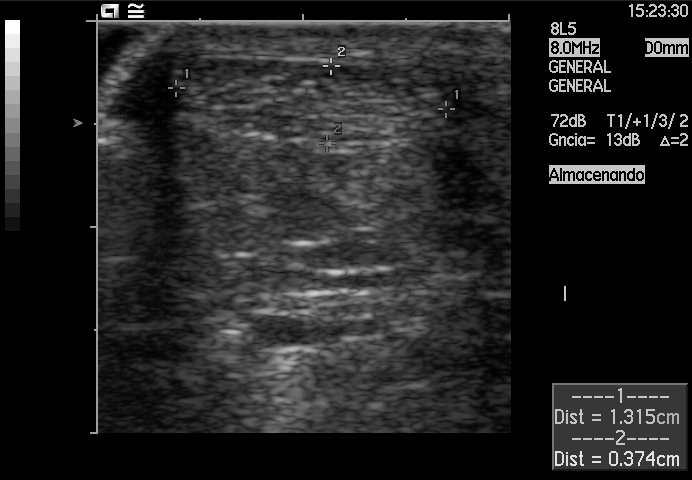
Identify the standard plane in this ultrasound image: fetal abdomen, fetal brain, fetal femur, fetal thorax, maternal cervix, or other. If it's fetal brain and one of the three standard brain planes (trans-thalamic, trans-cerebellum, trans-ventricular), name which.

Other